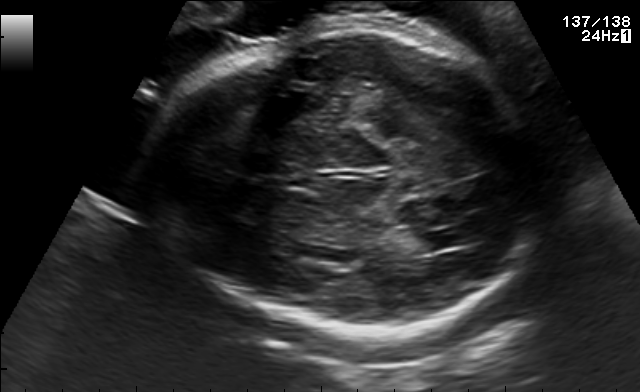
This is a 2D ultrasound frame. Does it show fetal abdomen, fetal brain, fetal femur, fetal thorax, maternal cervix, or other? If it's fetal brain and one of the three standard brain planes (trans-thalamic, trans-cerebellum, trans-ventricular), name which.

Fetal brain (trans-thalamic plane)